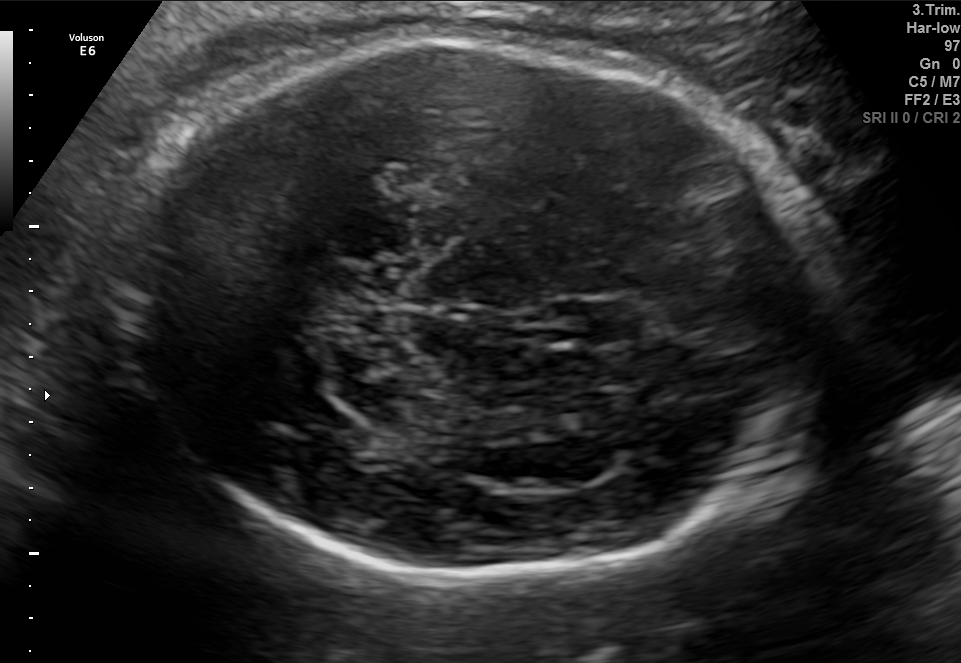
Fetal brain, trans-thalamic plane. Give [x1,y1,x2,y2] bounding boxes for each visible structure among: fetal head, CSP, LV.

Head: [116,40,845,575]